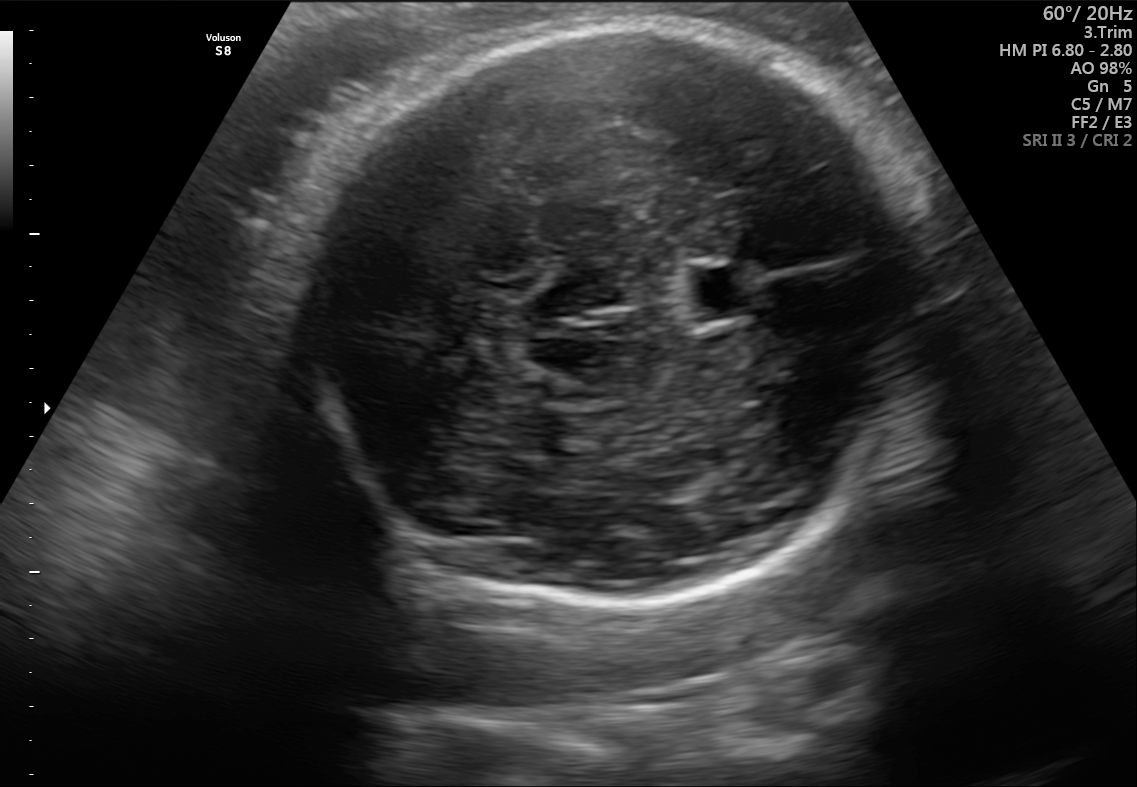
Fetal brain, trans-thalamic plane. Locate the fetal head and, if visible, the cavum septum pellucidum (CSP) and lateral ventricle (LV). Give bounding boxes as [x1,y1,x2,y2].

Head: [294,29,933,608]
CSP: [682,260,767,325]